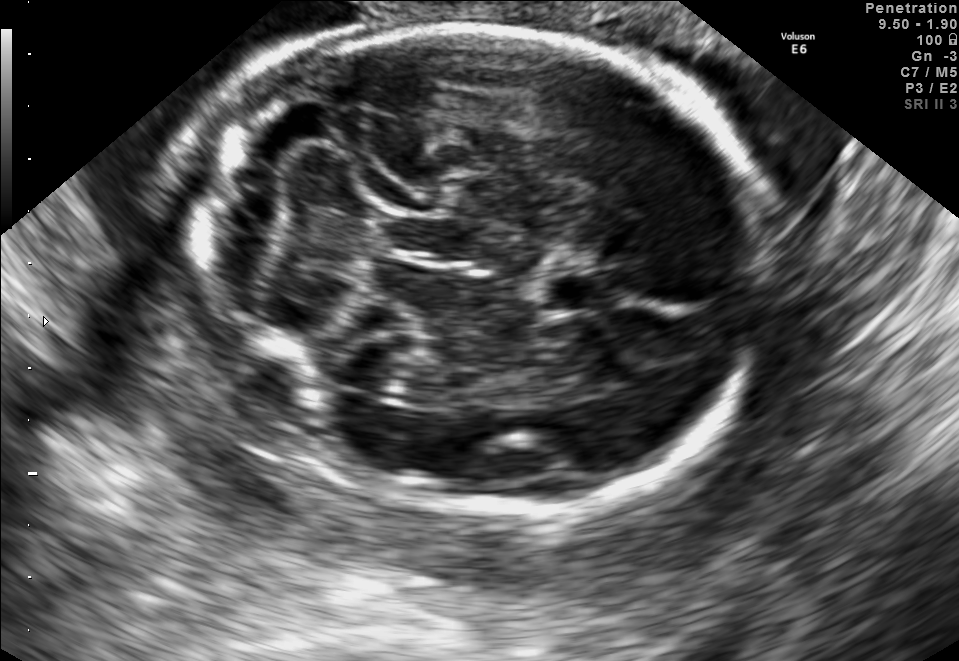
In this fetal brain, trans-cerebellum plane, give the bounding box of the cavum septum pellucidum.

[535,267,625,317]